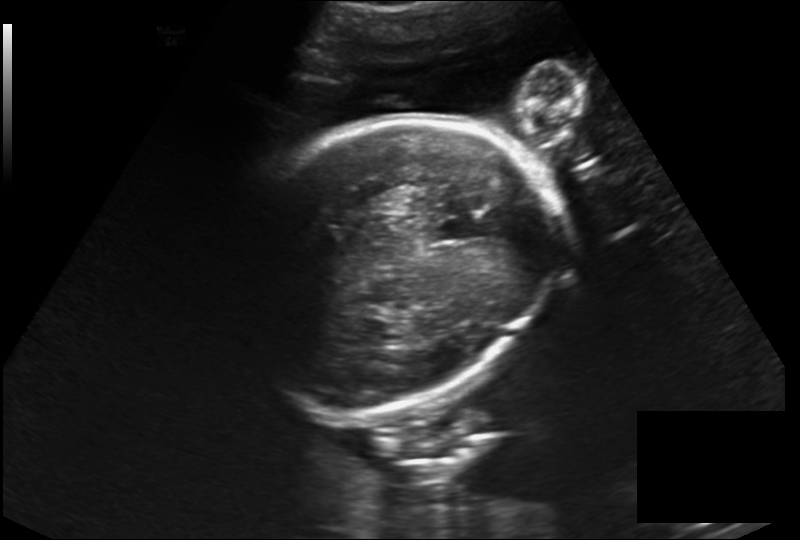
From this fetal ultrasound, estimate the head circumference (image width 184.3 mm).

Head circumference: 225.2 mm.